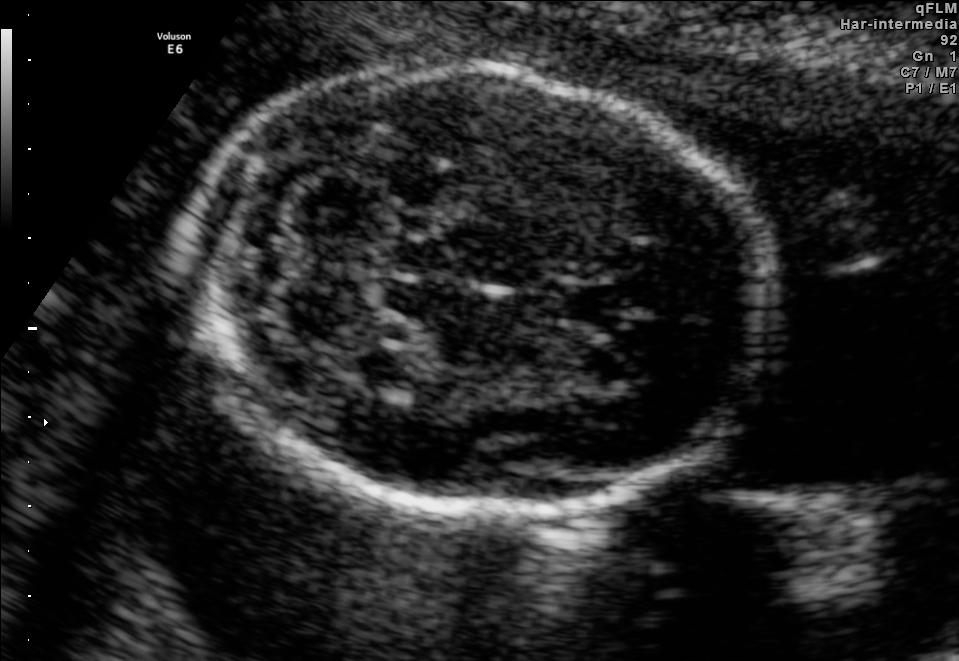
Fetal brain, trans-cerebellum plane. Locate the cavum septum pellucidum.

CSP: [544,279,621,329]